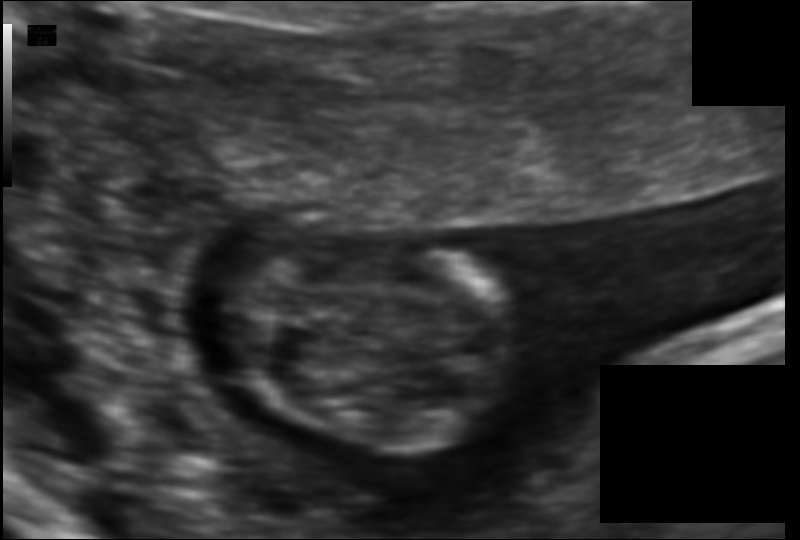
In this fetal head ultrasound, give the bounding box of the fetal head. Image width: 62.1 mm.

[224,243,523,448]